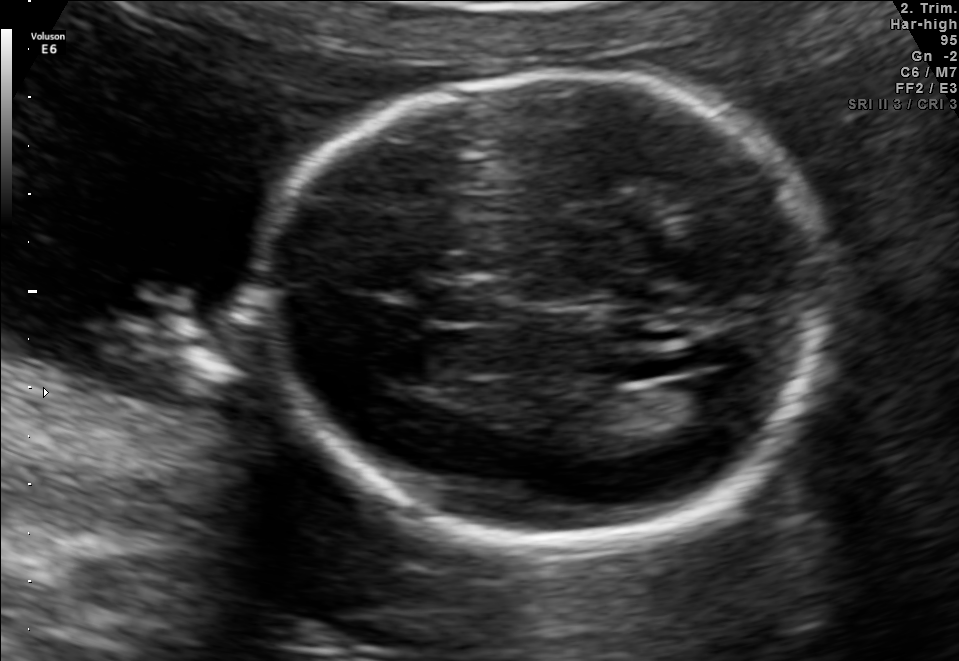
In this fetal brain, trans-ventricular plane, give the bounding box of the lateral ventricle.

[670,369,750,431]